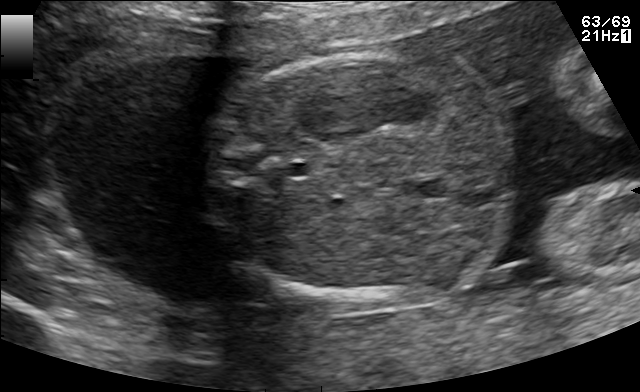
Which standard ultrasound plane is shown: fetal abdomen, fetal brain, fetal femur, fetal thorax, maternal cervix, or other? If it's fetal brain and one of the three standard brain planes (trans-thalamic, trans-cerebellum, trans-ventricular), name which.

Fetal abdomen